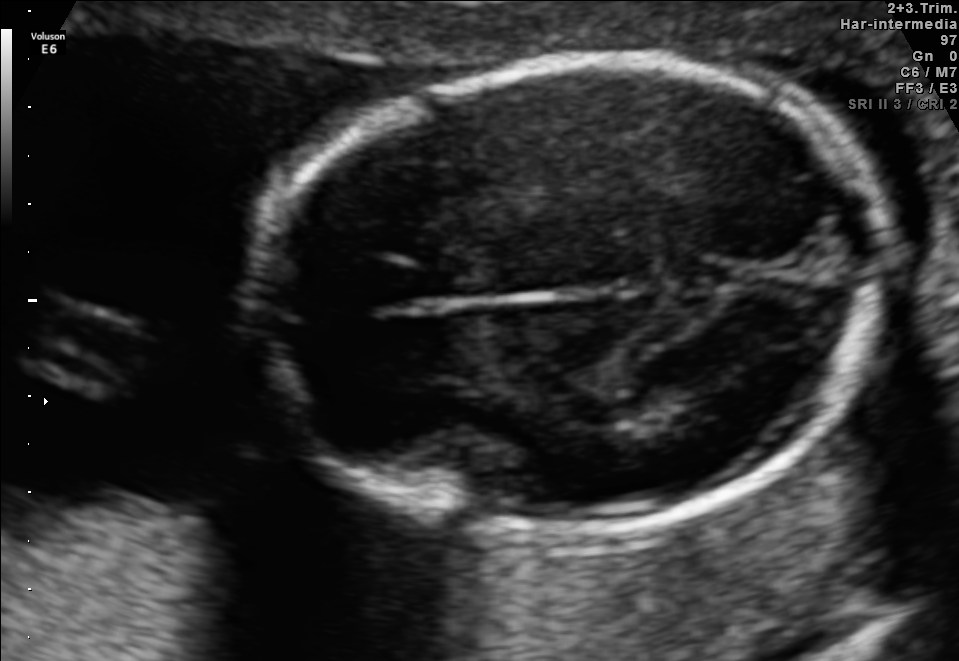
Which standard ultrasound plane is shown: fetal abdomen, fetal brain, fetal femur, fetal thorax, maternal cervix, or other? If it's fetal brain and one of the three standard brain planes (trans-thalamic, trans-cerebellum, trans-ventricular), name which.

Fetal brain (trans-thalamic plane)